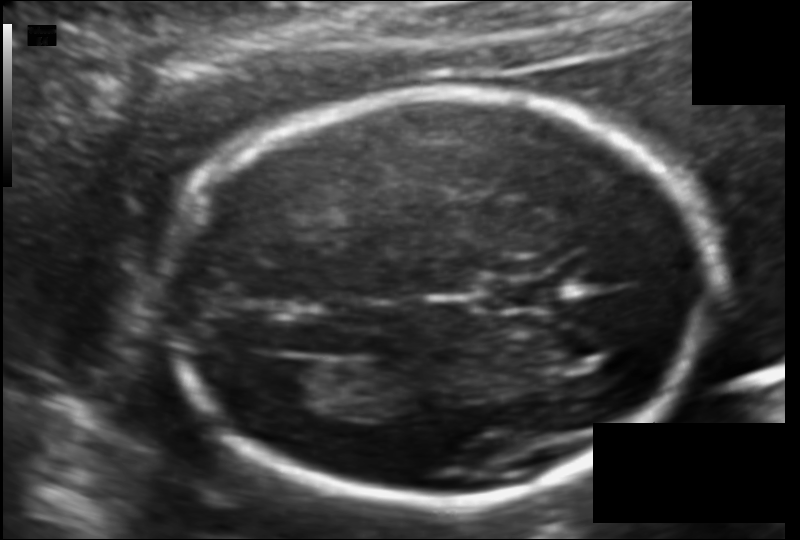
Estimate the fetal head circumference from this 2D ultrasound. Image width: 88.5 mm.

Head circumference: 170.9 mm.